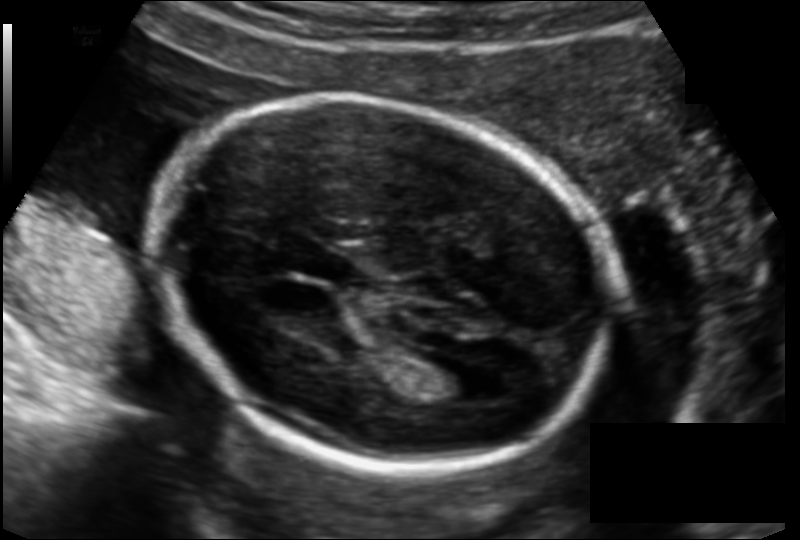
Fetal head ultrasound. Image width: 107.7 mm. Where is the fetal head?

Head bounding box: [153,100,611,468]